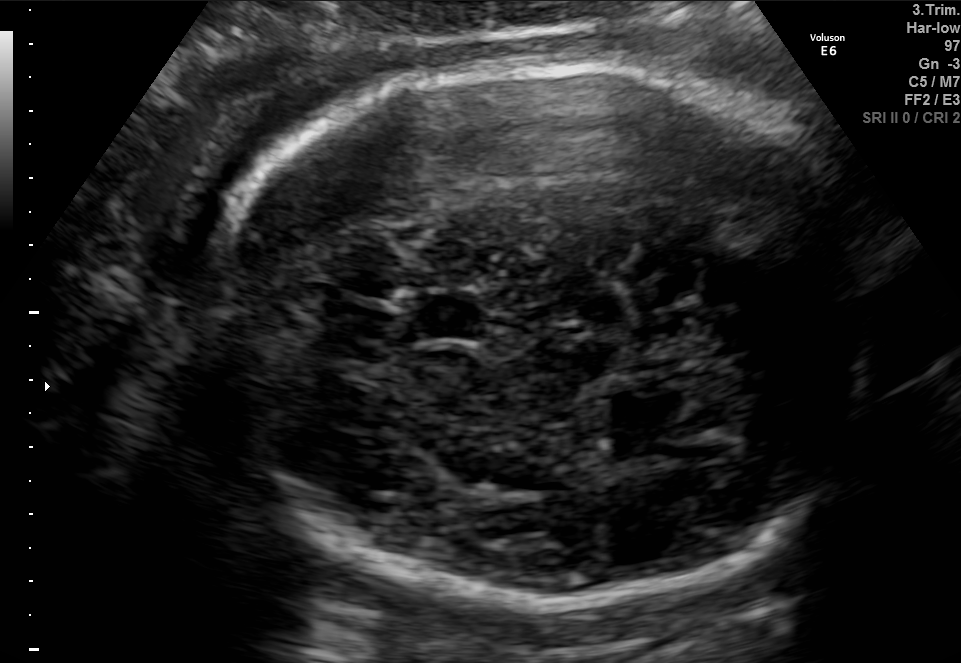
Fetal brain, trans-thalamic plane. Where is the cavum septum pellucidum?

CSP bounding box: [412,293,489,343]